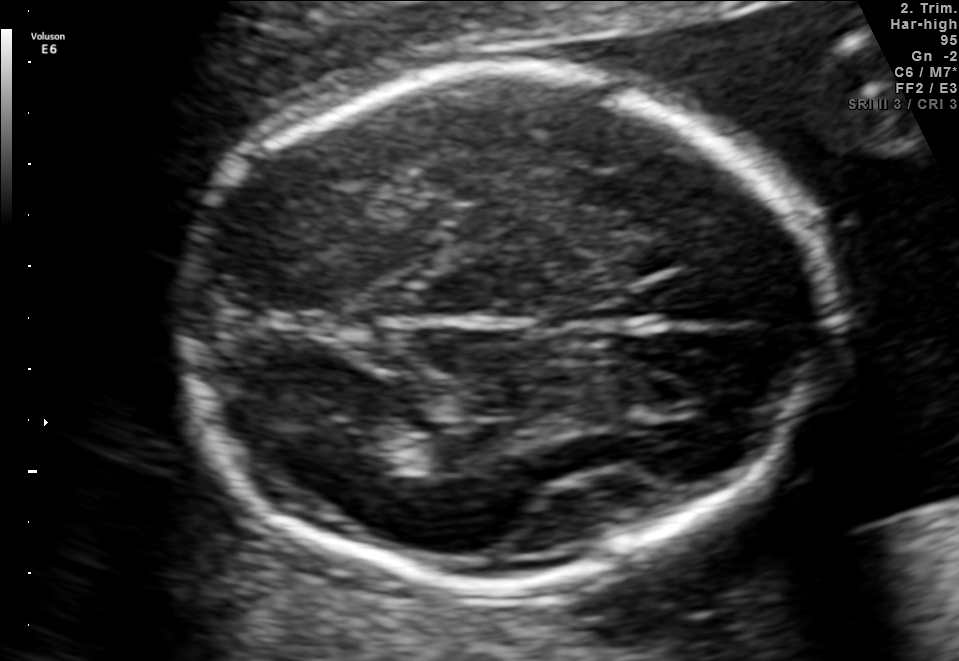
Which standard ultrasound plane is shown: fetal abdomen, fetal brain, fetal femur, fetal thorax, maternal cervix, or other? If it's fetal brain and one of the three standard brain planes (trans-thalamic, trans-cerebellum, trans-ventricular), name which.

Fetal brain (trans-thalamic plane)